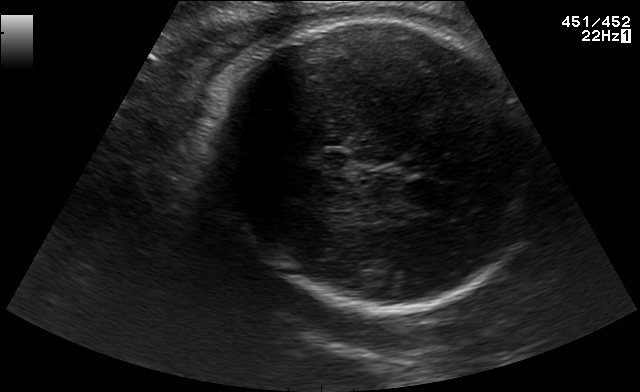
This is a 2D ultrasound frame. Does it show fetal abdomen, fetal brain, fetal femur, fetal thorax, maternal cervix, or other? If it's fetal brain and one of the three standard brain planes (trans-thalamic, trans-cerebellum, trans-ventricular), name which.

Fetal brain (trans-thalamic plane)